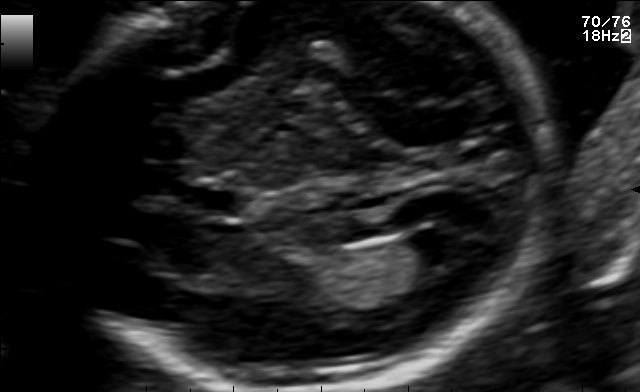
Fetal brain, trans-ventricular plane. Locate the cavum septum pellucidum (CSP) and lateral ventricle (LV), if visible. Give bounding boxes as [x1,y1,x2,y2].

CSP: [191,191,241,216]
Lateral ventricle: [410,217,481,269]